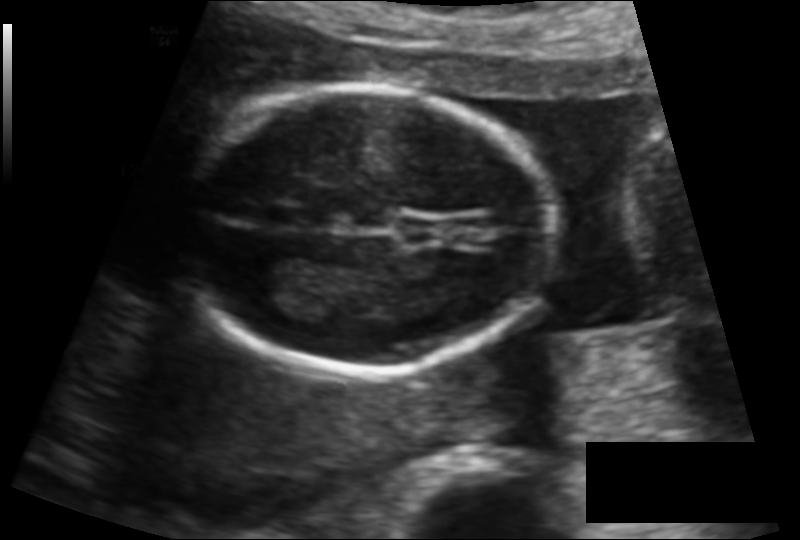
Fetal head ultrasound. Image width: 93.2 mm. Give [x1,y1,x2,y2] bounding boxes for each visible structure among: fetal head, CSP, LV.

Head: [176,87,551,372]